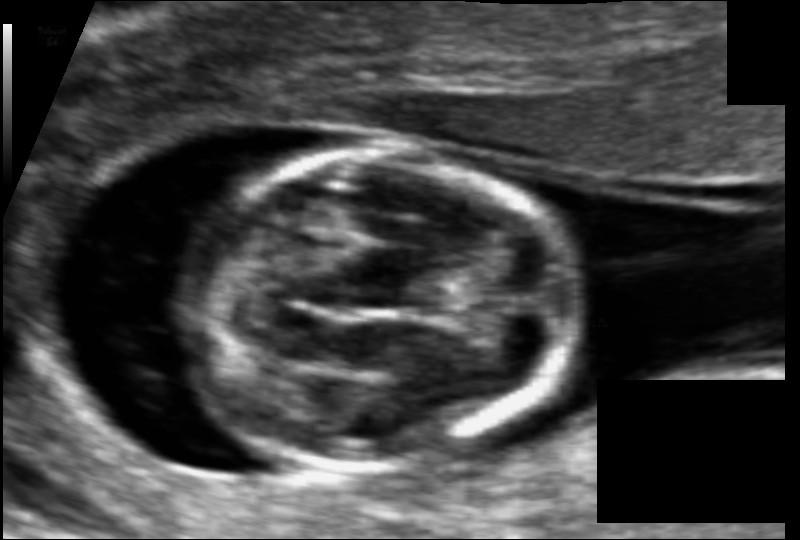
Fetal head ultrasound. Image width: 53.6 mm. Locate the fetal head.

Head: [186,154,567,469]